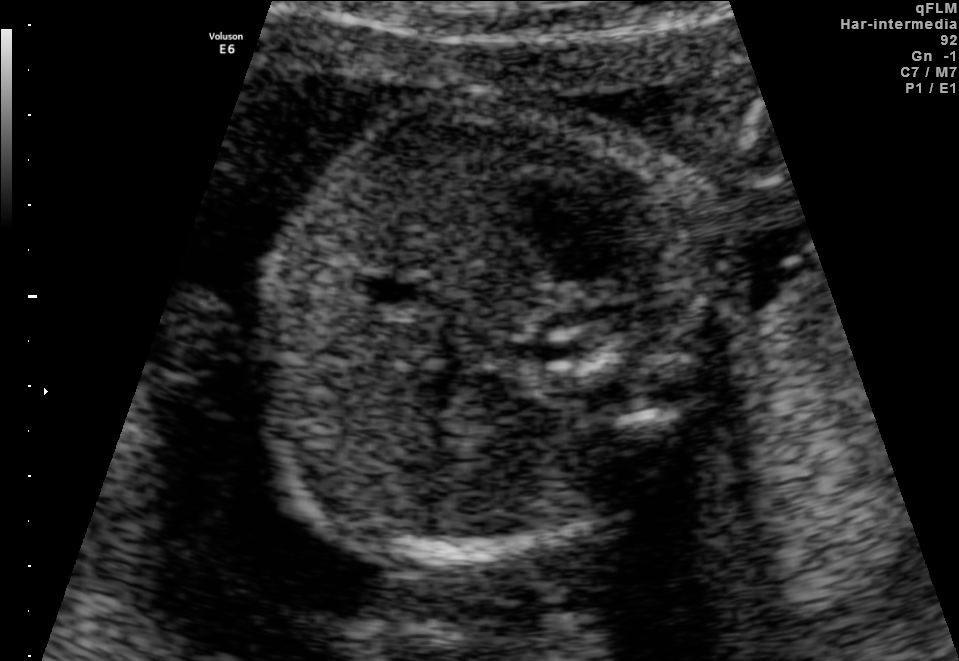
Identify the standard plane in this ultrasound image: fetal abdomen, fetal brain, fetal femur, fetal thorax, maternal cervix, or other. If it's fetal brain and one of the three standard brain planes (trans-thalamic, trans-cerebellum, trans-ventricular), name which.

Fetal abdomen